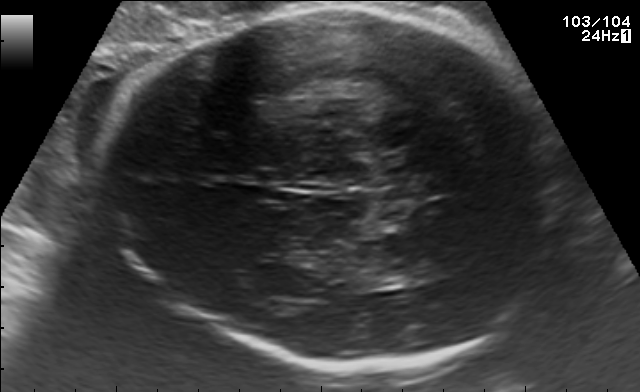
Fetal brain, trans-thalamic plane. Give [x1,y1,x2,y2] bounding boxes for each visible structure among: fetal head, CSP, LV.

Head: [98,6,558,367]